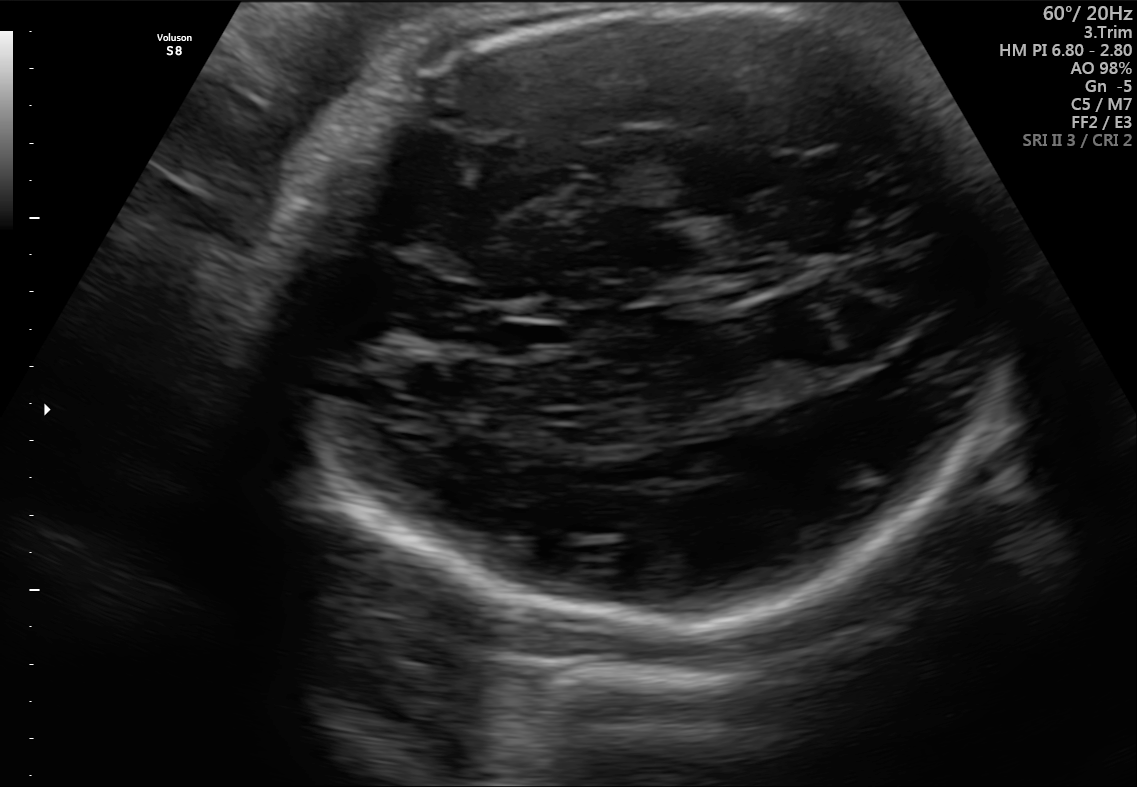
In this fetal brain, trans-thalamic plane, give bounding boxes for the head outline, cavum septum pellucidum (CSP), and lateral ventricle (LV), where visible.

Head: [268,6,1016,624]